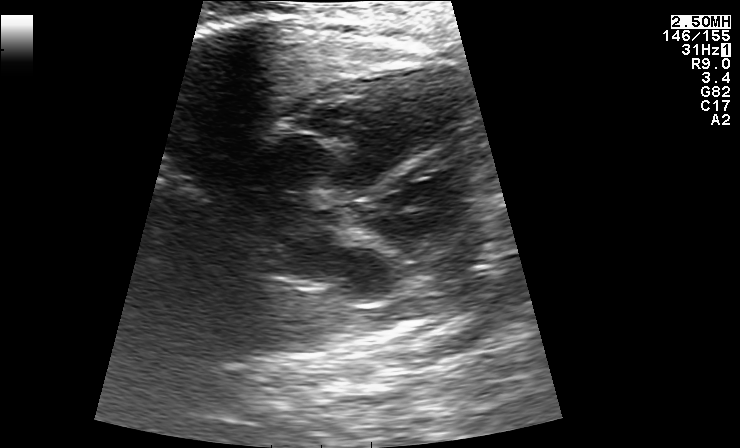
This is a 2D ultrasound frame. Does it show fetal abdomen, fetal brain, fetal femur, fetal thorax, maternal cervix, or other? If it's fetal brain and one of the three standard brain planes (trans-thalamic, trans-cerebellum, trans-ventricular), name which.

Fetal thorax